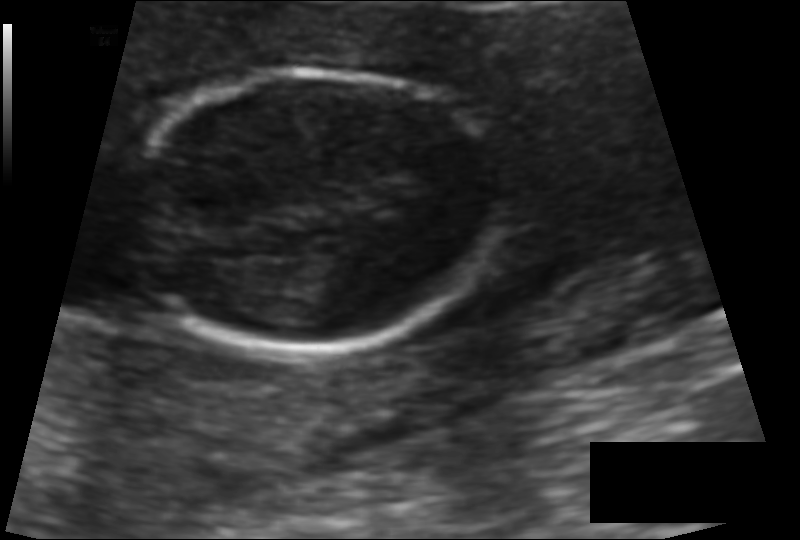
In this fetal head ultrasound, give bounding boxes for the head outline, cavum septum pellucidum (CSP), and lateral ventricle (LV), where visible. Image width: 75.9 mm.

Head: [132,72,496,355]